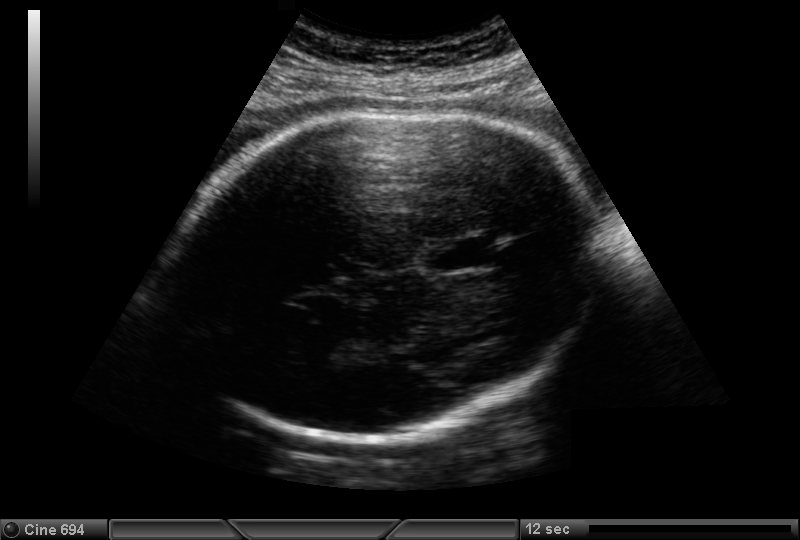
In this fetal head ultrasound, give the bounding box of the fetal head. Image width: 176.7 mm.

[174,110,600,438]